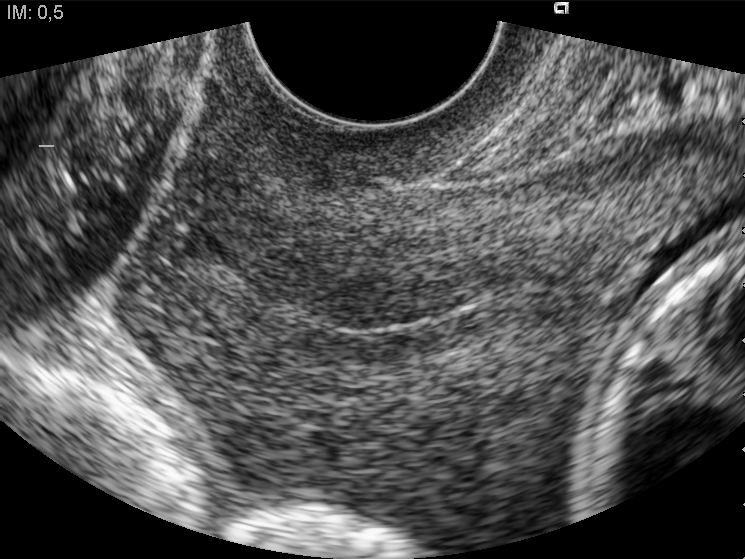
This is a 2D ultrasound frame. Does it show fetal abdomen, fetal brain, fetal femur, fetal thorax, maternal cervix, or other? If it's fetal brain and one of the three standard brain planes (trans-thalamic, trans-cerebellum, trans-ventricular), name which.

Maternal cervix